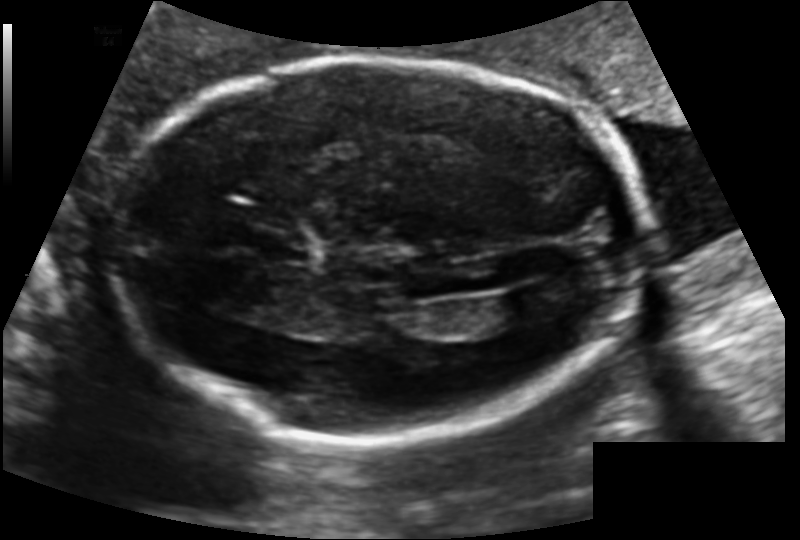
Measure the fetal head circumference shown in this ultrasound image. Image width: 105.0 mm.

Head circumference: 198.7 mm.